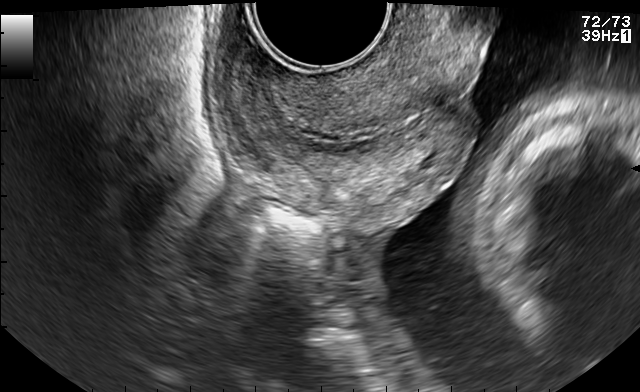
Which standard ultrasound plane is shown: fetal abdomen, fetal brain, fetal femur, fetal thorax, maternal cervix, or other? If it's fetal brain and one of the three standard brain planes (trans-thalamic, trans-cerebellum, trans-ventricular), name which.

Maternal cervix